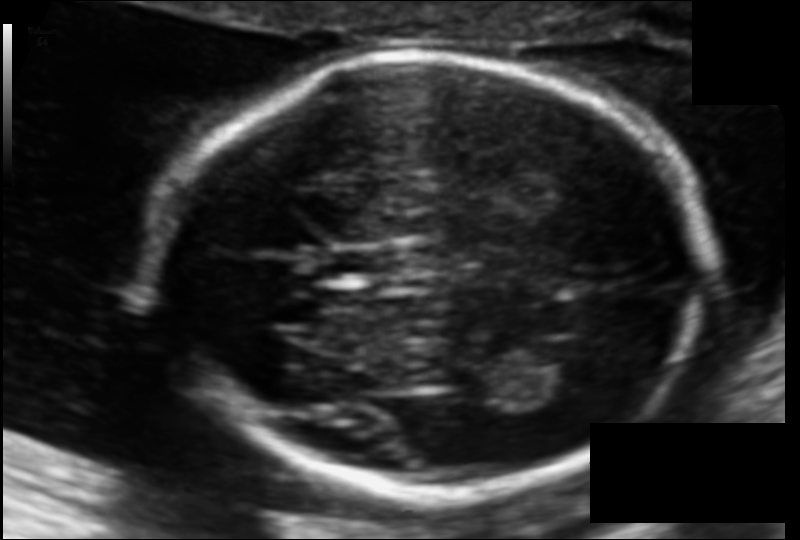
Fetal head ultrasound. Image width: 86.8 mm. Locate the fetal head and, if visible, the cavum septum pellucidum (CSP) and lateral ventricle (LV). Give bounding boxes as [x1,y1,x2,y2].

Head: [154,54,704,491]
CSP: [329,249,393,278]
Lateral ventricle: [519,337,601,398]